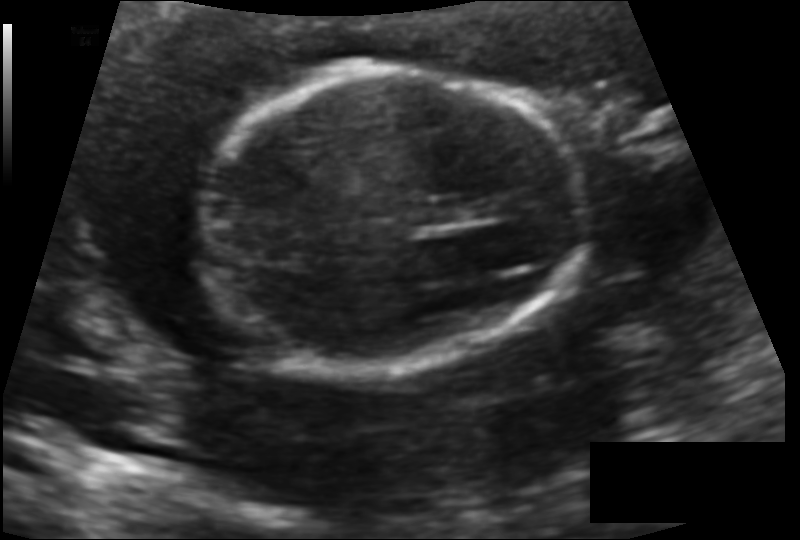
Fetal head ultrasound. Image width: 90.0 mm. Locate the fetal head and, if visible, the cavum septum pellucidum (CSP) and lateral ventricle (LV). Give bounding boxes as [x1,y1,x2,y2].

Head: [207,71,580,364]